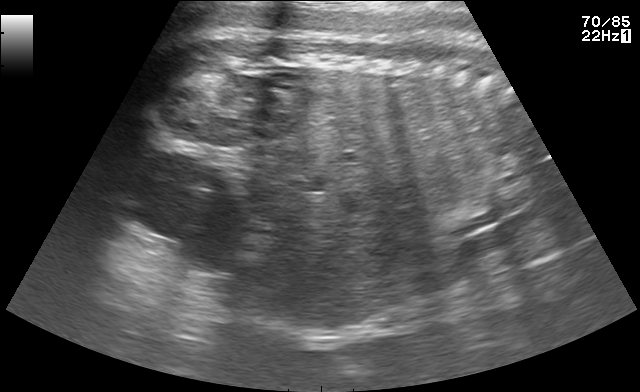
Classify this ultrasound image as one of these — fetal abdomen, fetal brain, fetal femur, fetal thorax, maternal cervix, or other. If it's fetal brain and one of the three standard brain planes (trans-thalamic, trans-cerebellum, trans-ventricular), name which.

Other